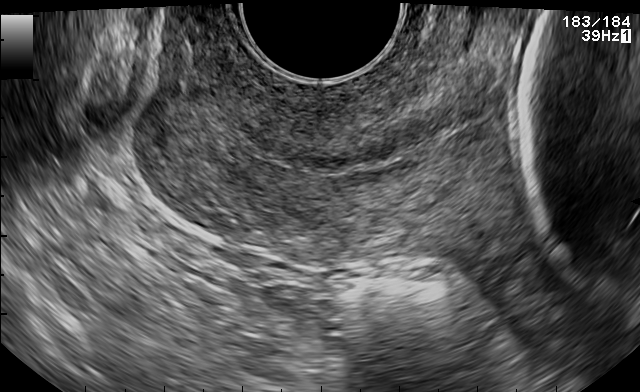
This is a 2D ultrasound frame. Does it show fetal abdomen, fetal brain, fetal femur, fetal thorax, maternal cervix, or other? If it's fetal brain and one of the three standard brain planes (trans-thalamic, trans-cerebellum, trans-ventricular), name which.

Maternal cervix